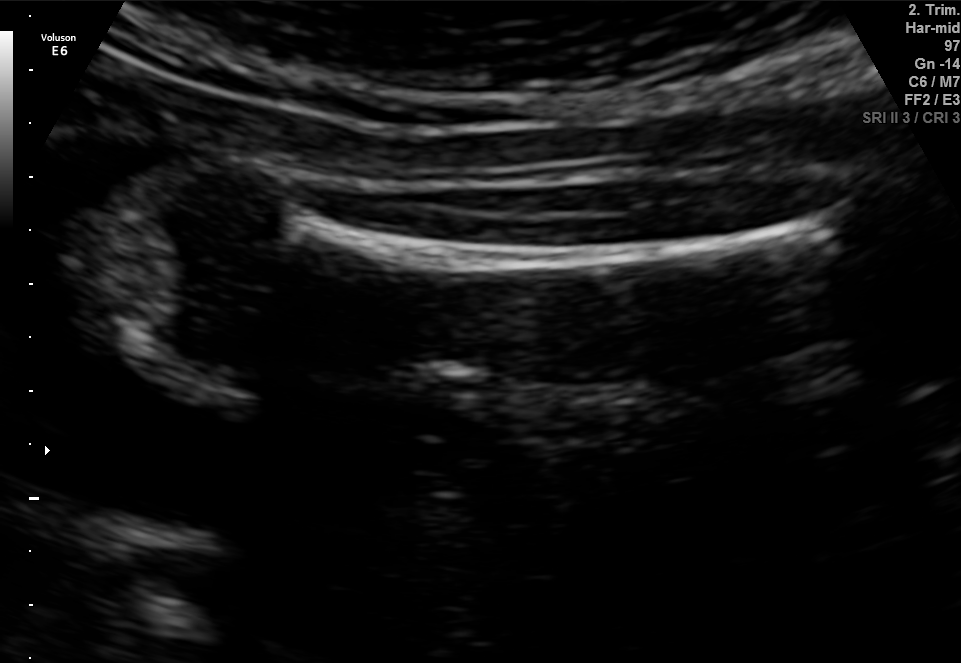
This is a 2D ultrasound frame. Does it show fetal abdomen, fetal brain, fetal femur, fetal thorax, maternal cervix, or other? If it's fetal brain and one of the three standard brain planes (trans-thalamic, trans-cerebellum, trans-ventricular), name which.

Fetal femur